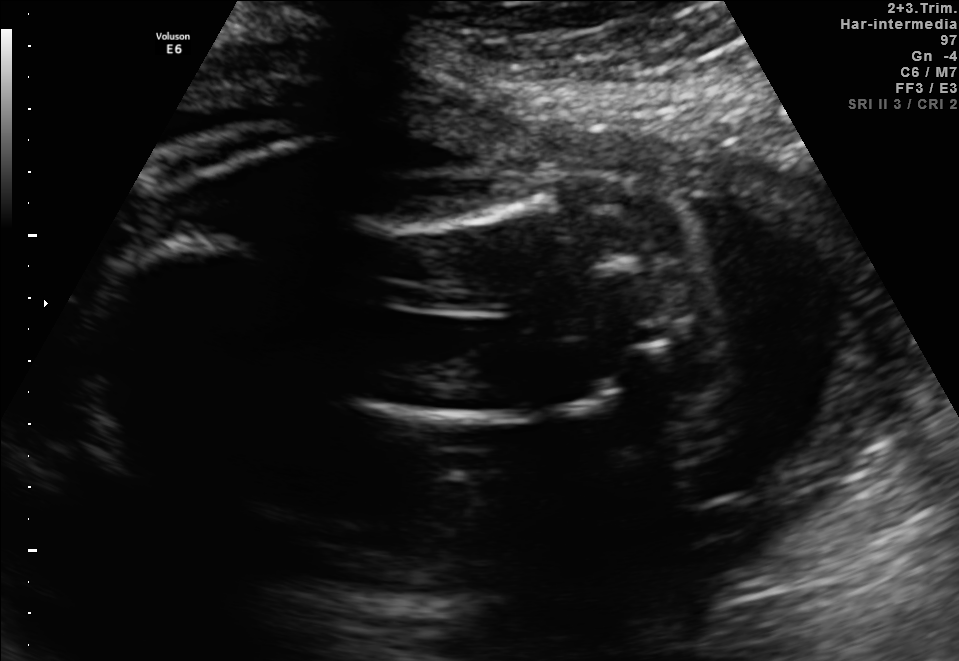
This is a 2D ultrasound frame. Does it show fetal abdomen, fetal brain, fetal femur, fetal thorax, maternal cervix, or other? If it's fetal brain and one of the three standard brain planes (trans-thalamic, trans-cerebellum, trans-ventricular), name which.

Fetal femur